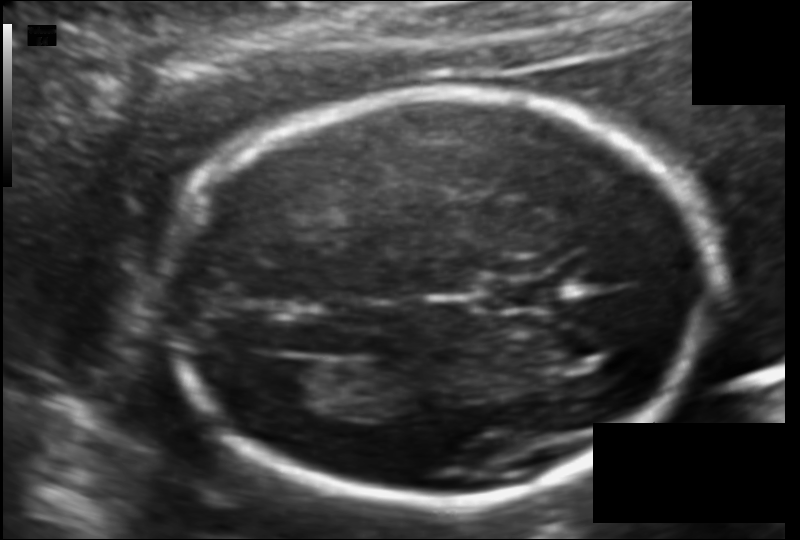
Fetal head ultrasound. Image width: 88.5 mm. Locate the fetal head.

Head: [168,91,712,501]